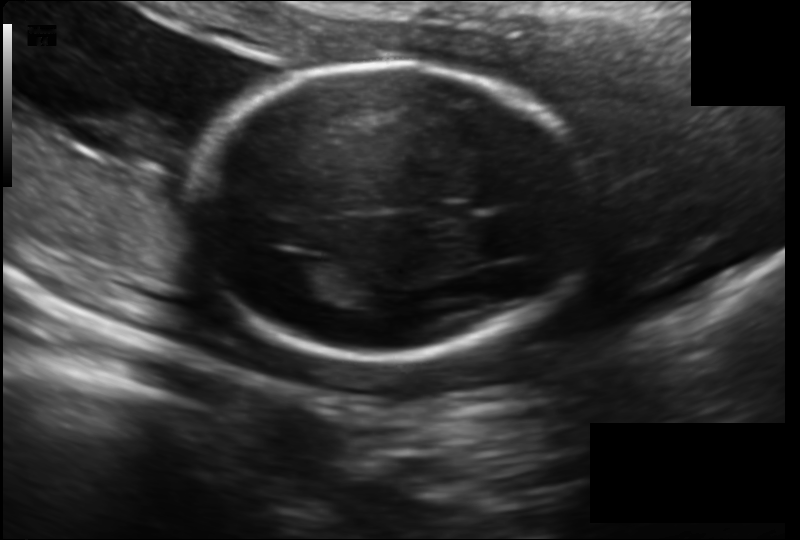
Fetal head ultrasound. Image width: 126.8 mm. Locate the fetal head and, if visible, the cavum septum pellucidum (CSP) and lateral ventricle (LV). Give bounding boxes as [x1,y1,x2,y2].

Head: [190,63,586,358]